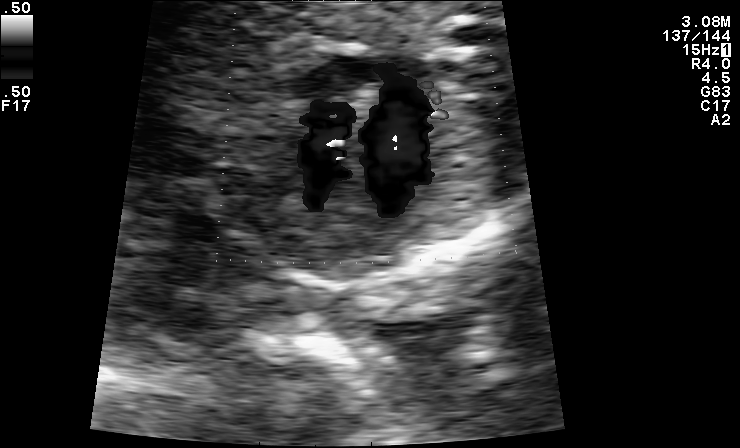
Identify the standard plane in this ultrasound image: fetal abdomen, fetal brain, fetal femur, fetal thorax, maternal cervix, or other. If it's fetal brain and one of the three standard brain planes (trans-thalamic, trans-cerebellum, trans-ventricular), name which.

Other